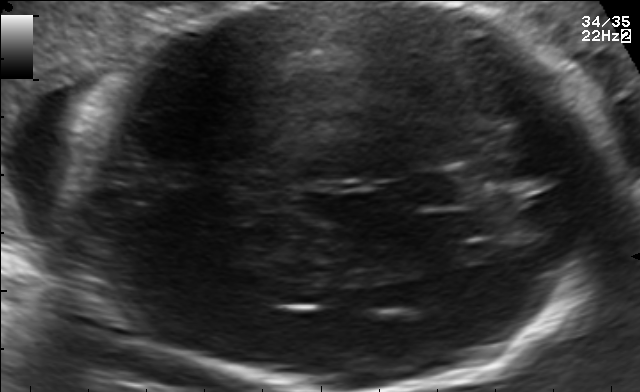
In this fetal brain, trans-thalamic plane, give the bounding box of the fetal head.

[65,3,622,390]